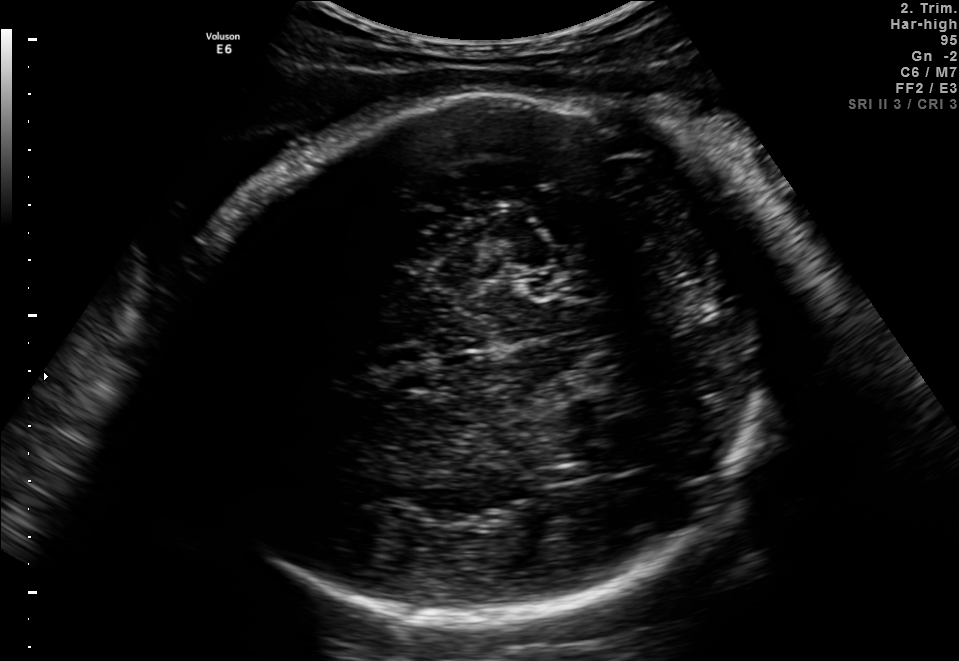
Classify this ultrasound image as one of these — fetal abdomen, fetal brain, fetal femur, fetal thorax, maternal cervix, or other. If it's fetal brain and one of the three standard brain planes (trans-thalamic, trans-cerebellum, trans-ventricular), name which.

Fetal brain (trans-thalamic plane)